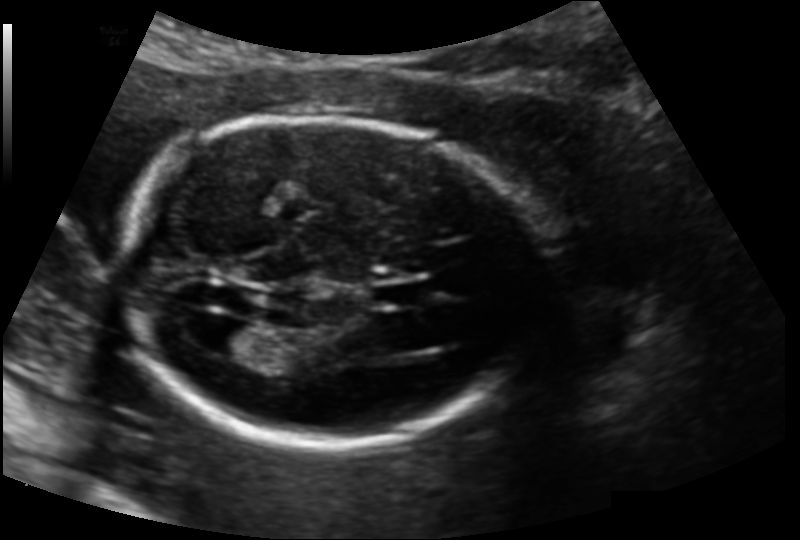
Fetal head ultrasound. Image width: 111.6 mm. Where is the lateral ventricle?

Lateral ventricle bounding box: [201,315,269,363]